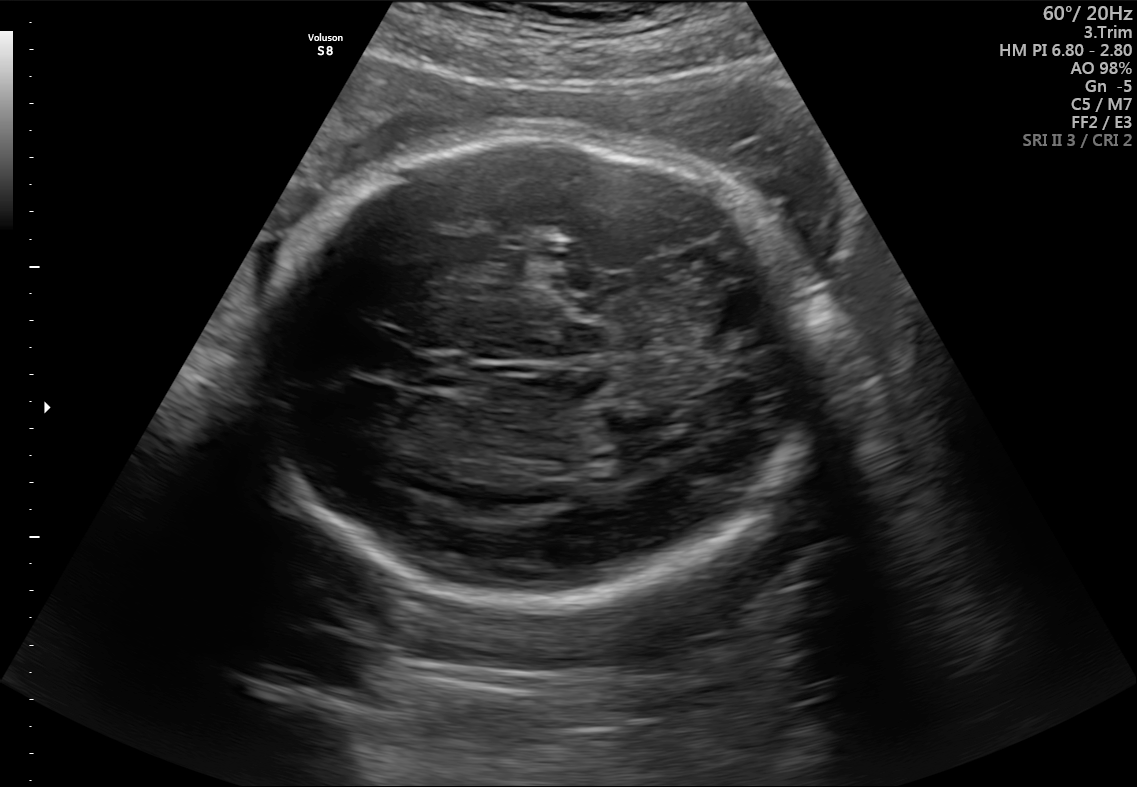
In this fetal brain, trans-thalamic plane, give bounding boxes for the head outline, cavum septum pellucidum (CSP), and lateral ventricle (LV), where visible.

Head: [251,135,822,607]
CSP: [398,351,458,394]